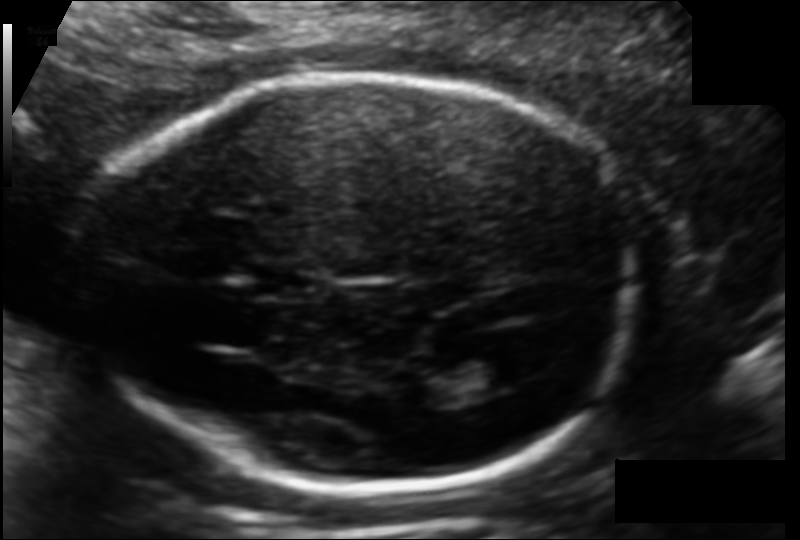
Estimate the fetal head circumference from this 2D ultrasound. Image width: 90.5 mm.

Head circumference: 181.2 mm.